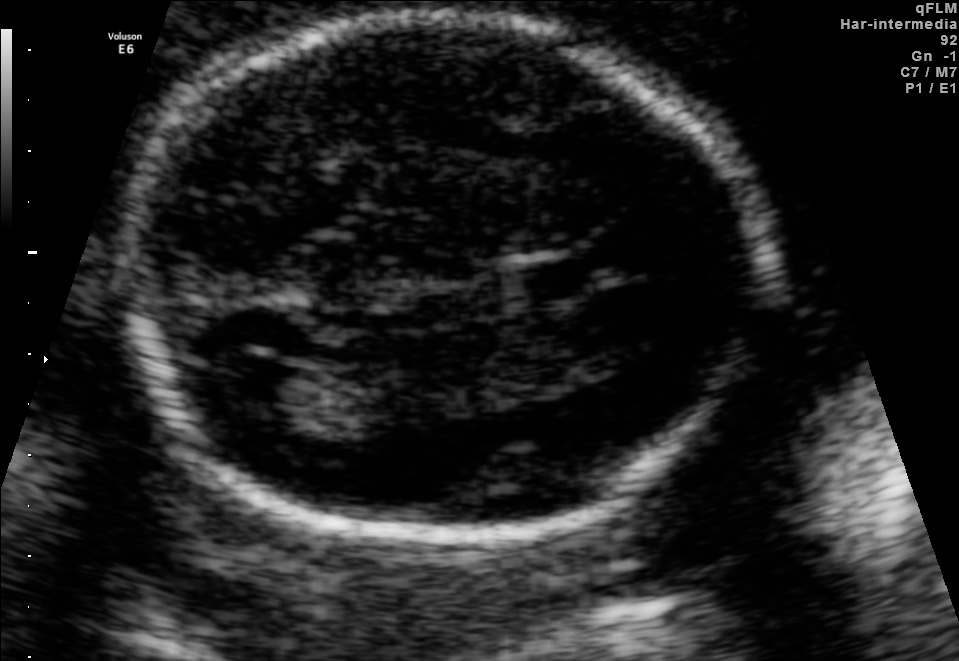
Fetal brain, trans-ventricular plane. Locate the cavum septum pellucidum.

CSP: [498,241,612,316]